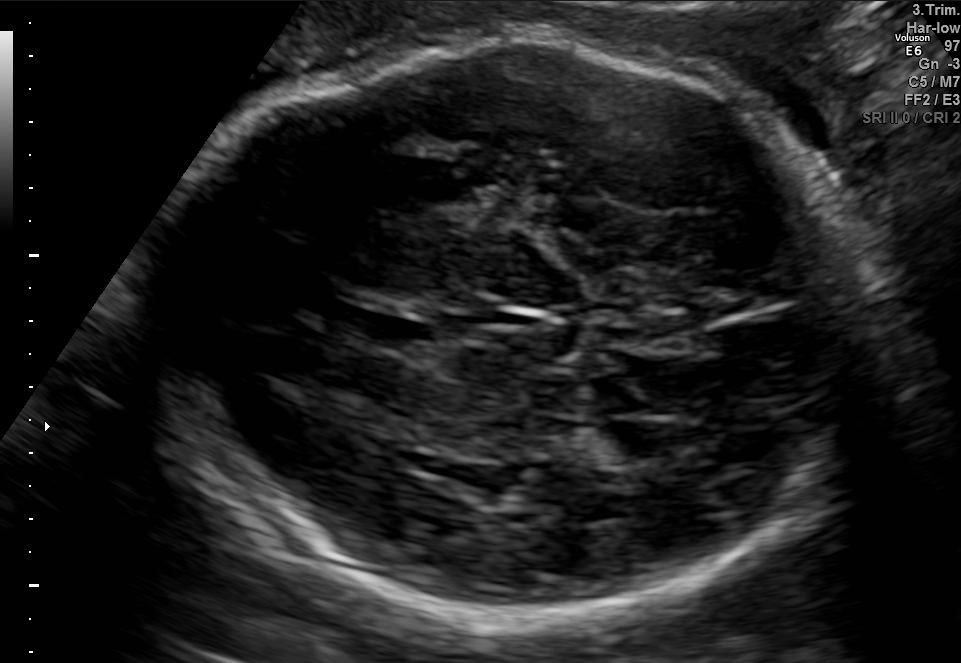
In this fetal brain, trans-ventricular plane, give the bounding box of the fetal head.

[148,38,887,625]